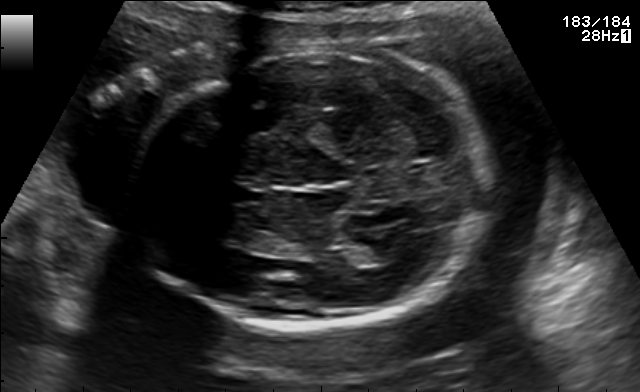
Fetal brain, trans-thalamic plane. Give [x1,y1,x2,y2] bounding boxes for each visible structure among: fetal head, CSP, LV.

Head: [131,49,495,329]
CSP: [234,187,263,202]
Lateral ventricle: [354,245,396,267]